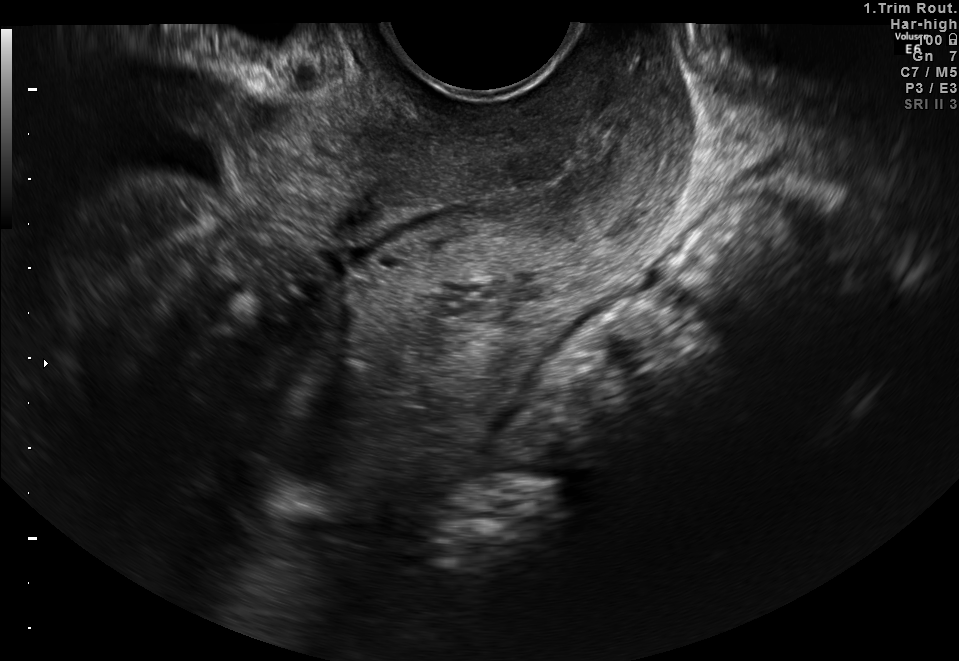
Which standard ultrasound plane is shown: fetal abdomen, fetal brain, fetal femur, fetal thorax, maternal cervix, or other? If it's fetal brain and one of the three standard brain planes (trans-thalamic, trans-cerebellum, trans-ventricular), name which.

Maternal cervix